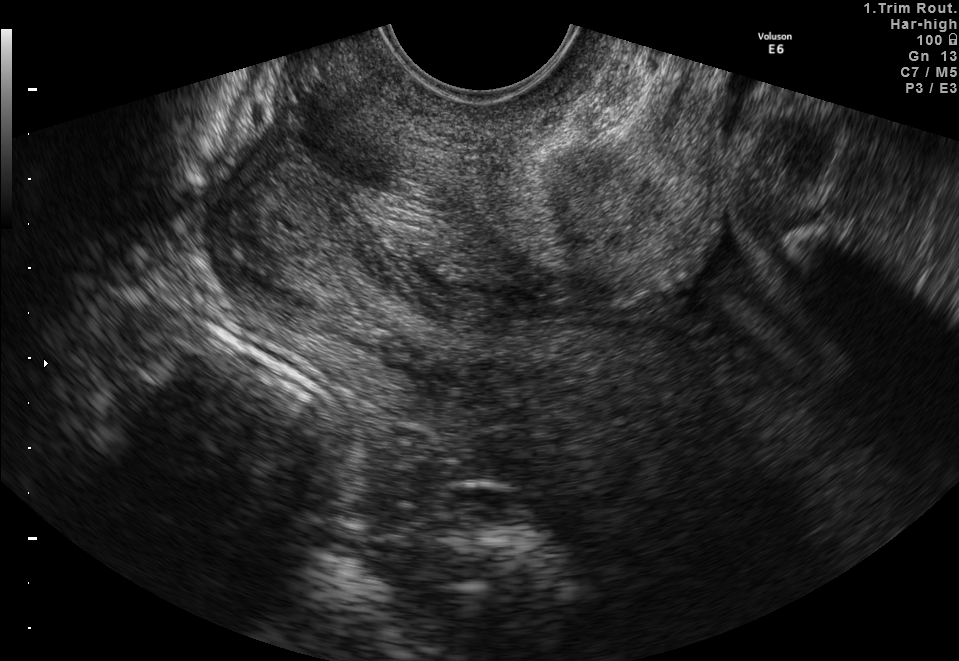
Classify this ultrasound image as one of these — fetal abdomen, fetal brain, fetal femur, fetal thorax, maternal cervix, or other. If it's fetal brain and one of the three standard brain planes (trans-thalamic, trans-cerebellum, trans-ventricular), name which.

Maternal cervix